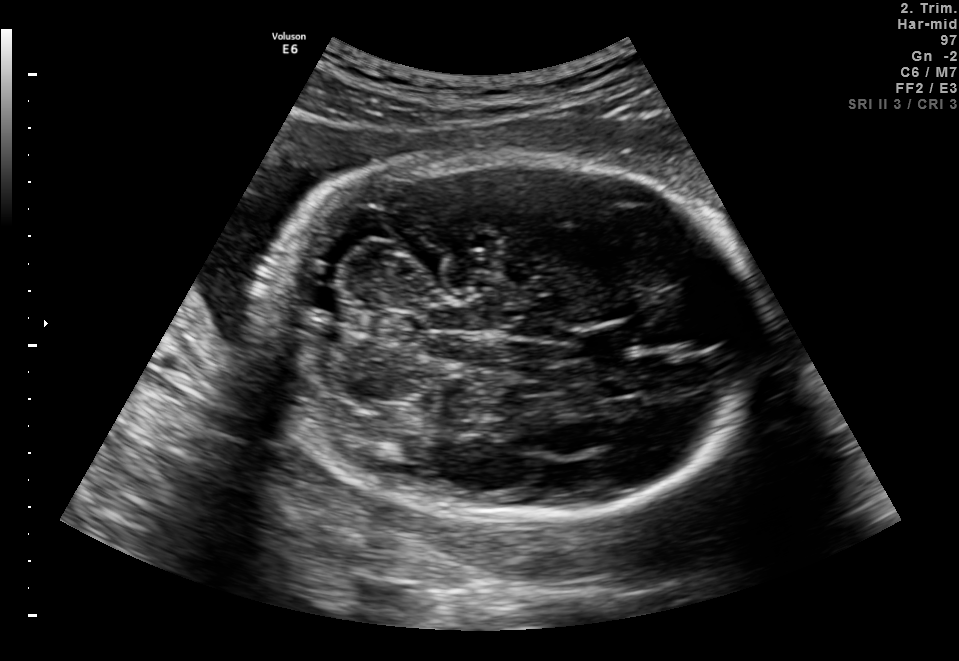
Fetal brain, trans-cerebellum plane. Locate the fetal head and, if visible, the cavum septum pellucidum (CSP) and lateral ventricle (LV). Give bounding boxes as [x1,y1,x2,y2].

Head: [265,151,760,526]
CSP: [568,318,638,362]